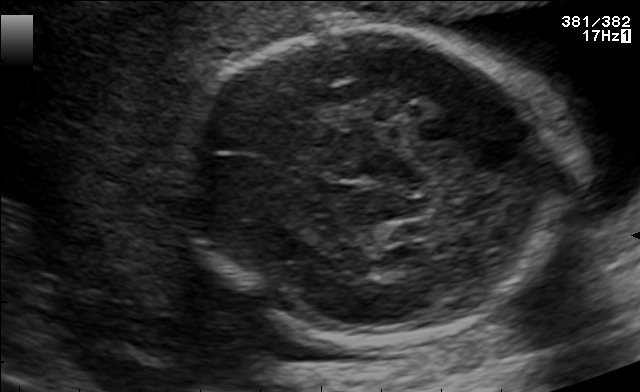
In this fetal brain, trans-thalamic plane, give the bounding box of the fetal head.

[180,26,557,342]